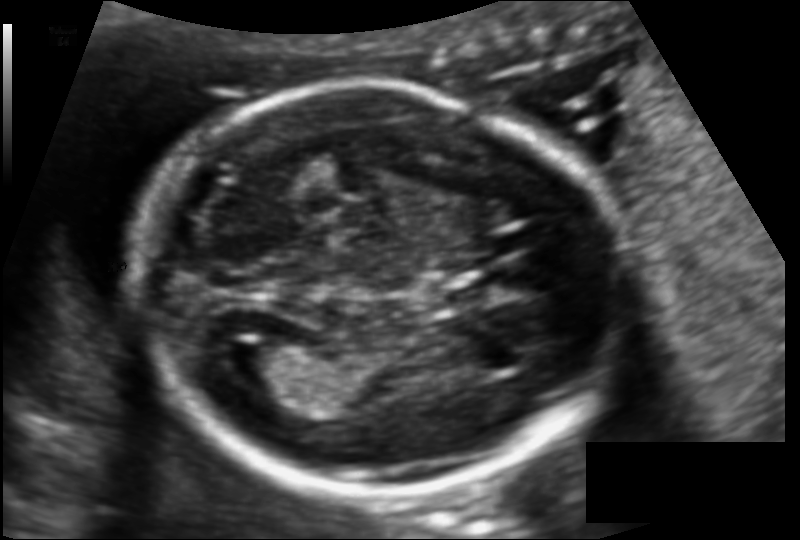
Fetal head ultrasound. Image width: 89.5 mm. Locate the lateral ventricle.

Lateral ventricle: [205,330,290,396]